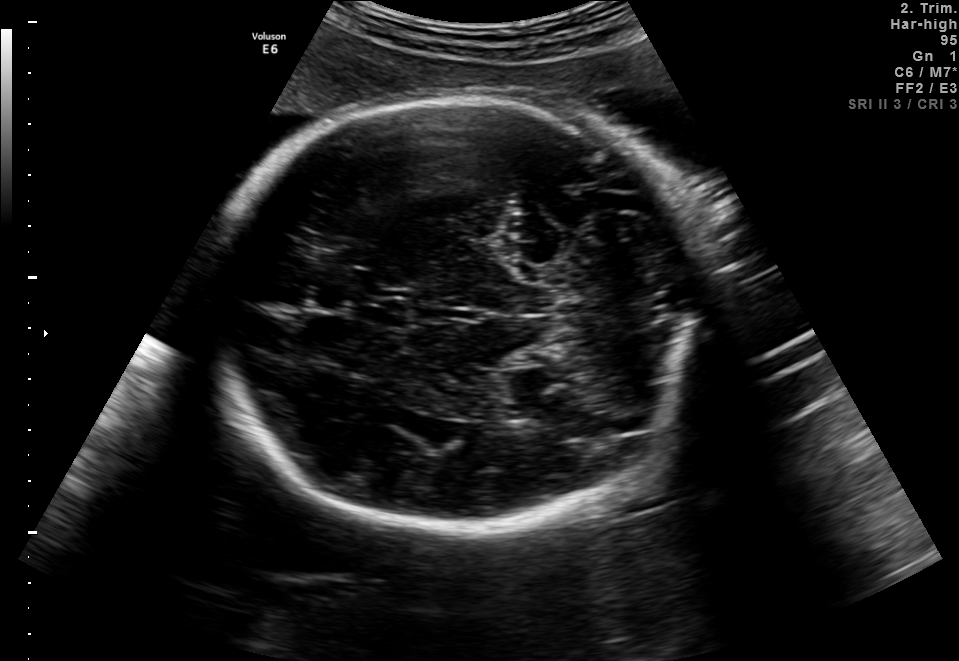
Fetal brain, trans-thalamic plane. Where is the cavum septum pellucidum?

CSP bounding box: [366,301,408,327]